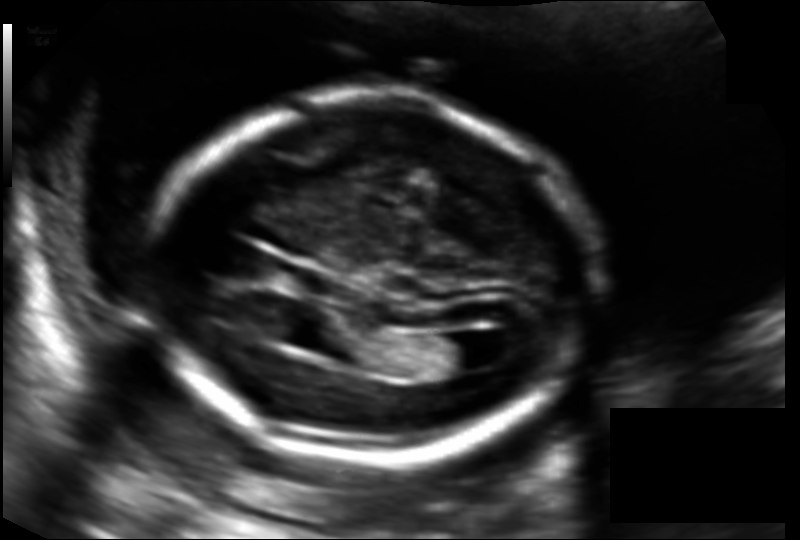
Fetal head ultrasound. Image width: 104.2 mm. Locate the fetal head.

Head: [151,97,591,461]